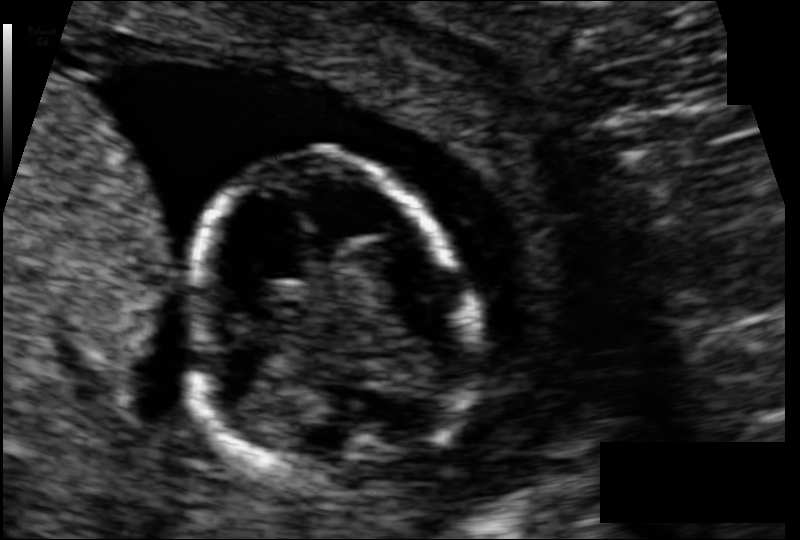
Measure the fetal head circumference shown in this ultrasound image. Image width: 60.7 mm.

Head circumference: 78.3 mm.